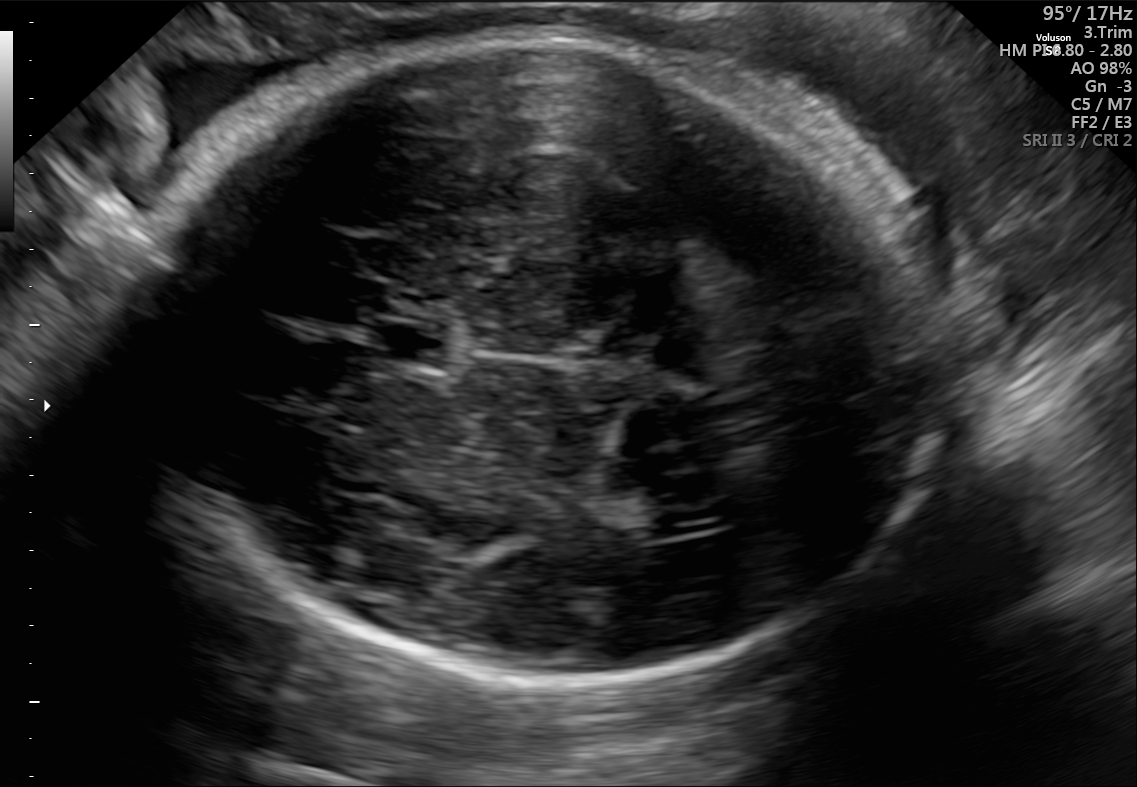
In this fetal brain, trans-ventricular plane, give bounding boxes for the head outline, cavum septum pellucidum (CSP), and lateral ventricle (LV), where visible.

Head: [146,26,965,687]
CSP: [370,318,437,366]